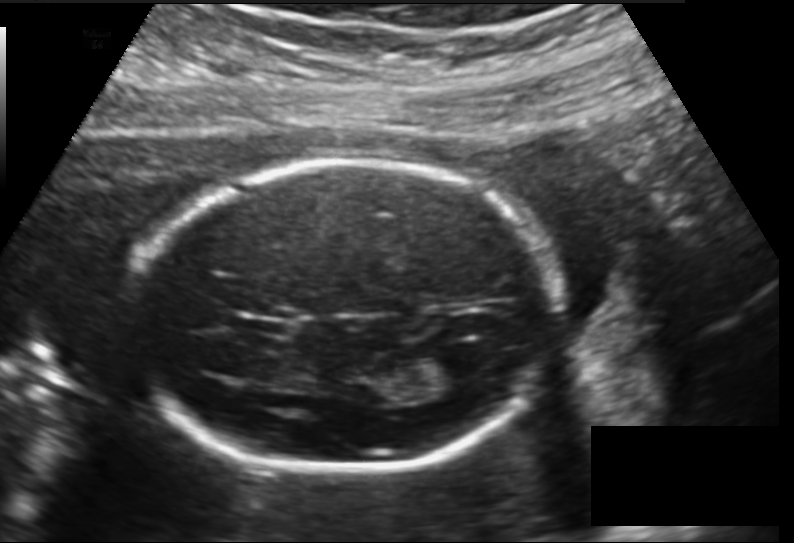
In this fetal head ultrasound, give the bounding box of the lateral ventricle. Image width: 124.7 mm.

[417,344,476,390]